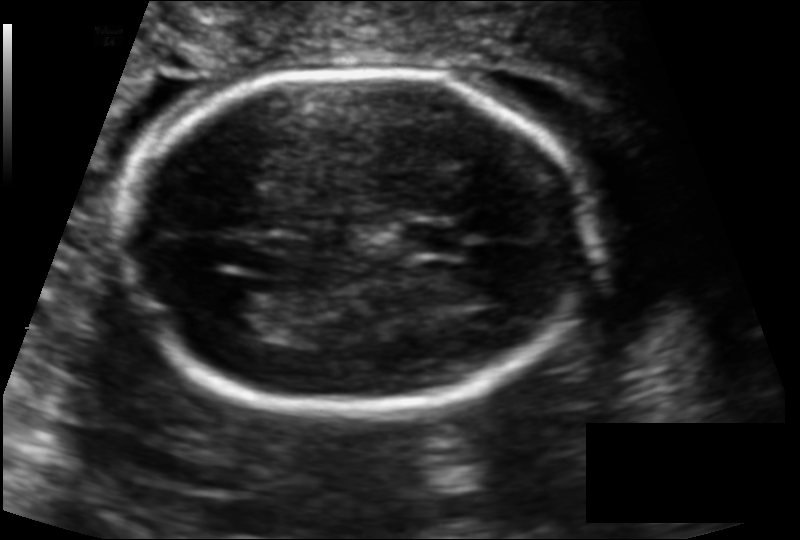
Estimate the fetal head circumference from this 2D ultrasound.

Head circumference: 160.2 mm (image width 97.4 mm).